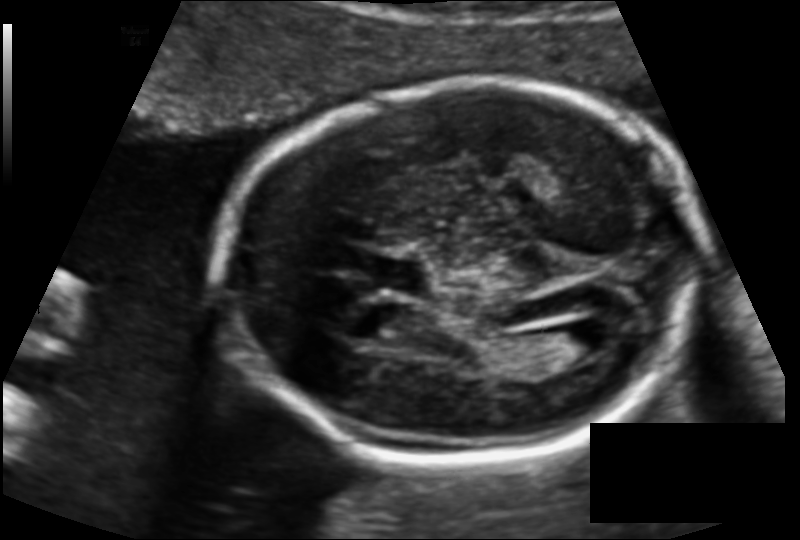
In this fetal head ultrasound, give the bounding box of the cavum septum pellucidum. Image width: 99.5 mm.

[361,254,427,295]